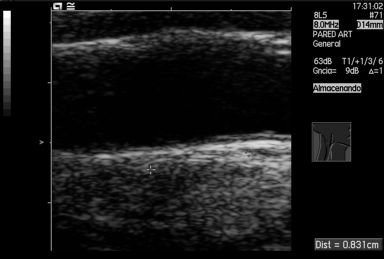
This is a 2D ultrasound frame. Does it show fetal abdomen, fetal brain, fetal femur, fetal thorax, maternal cervix, or other? If it's fetal brain and one of the three standard brain planes (trans-thalamic, trans-cerebellum, trans-ventricular), name which.

Other